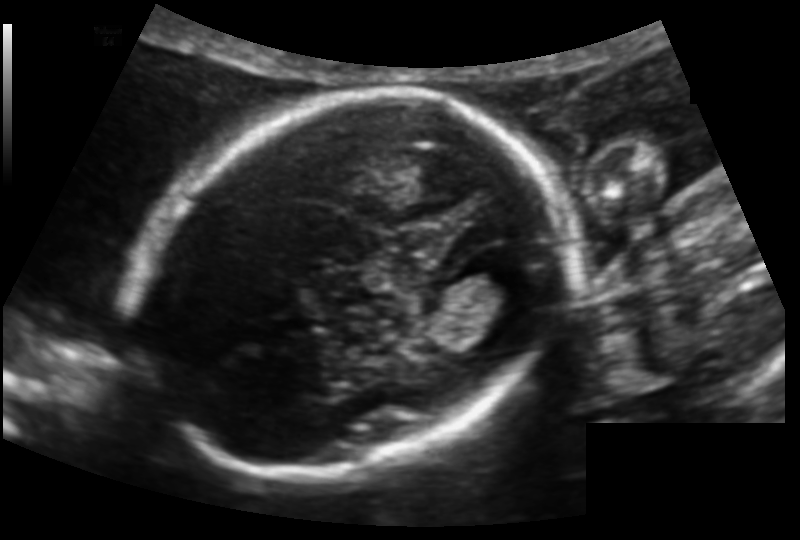
Fetal head ultrasound. Image width: 98.5 mm. Locate the fetal head.

Head: [137,94,556,477]